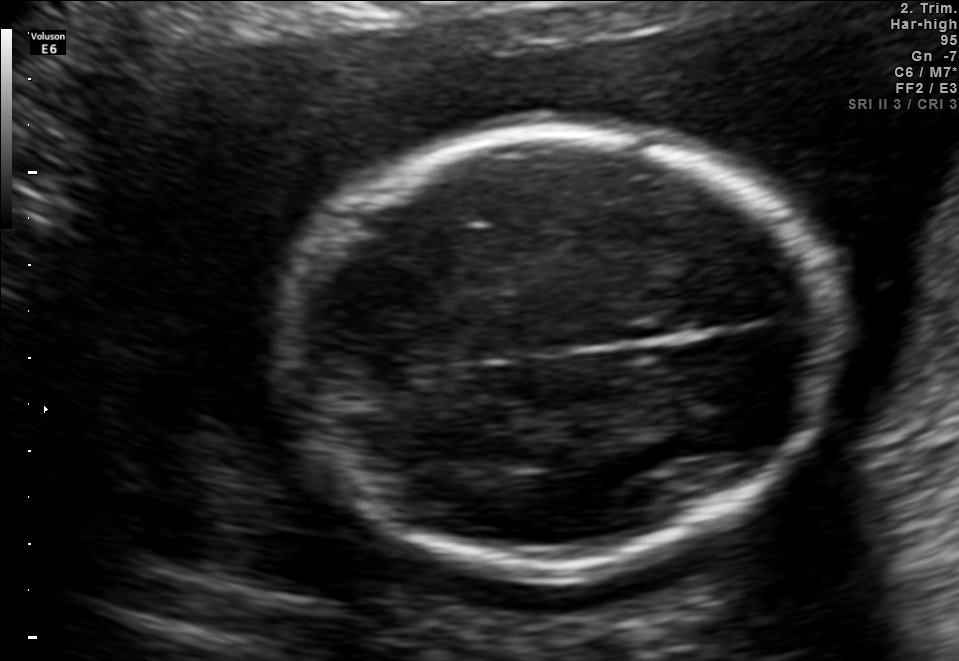
Fetal brain, trans-thalamic plane. Locate the fetal head and, if visible, the cavum septum pellucidum (CSP) and lateral ventricle (LV). Give bounding boxes as [x1,y1,x2,y2].

Head: [285,131,826,572]